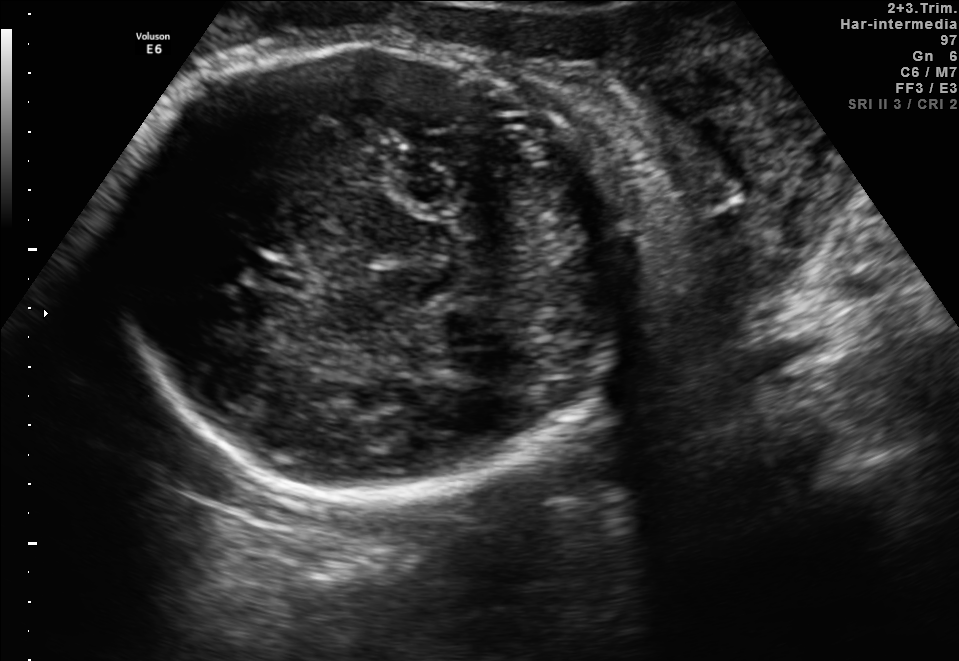
Fetal brain, trans-thalamic plane. Give [x1,y1,x2,y2] bounding boxes for each visible structure among: fetal head, CSP, LV.

Head: [108,38,641,489]
CSP: [243,247,316,296]
Lateral ventricle: [455,349,516,381]